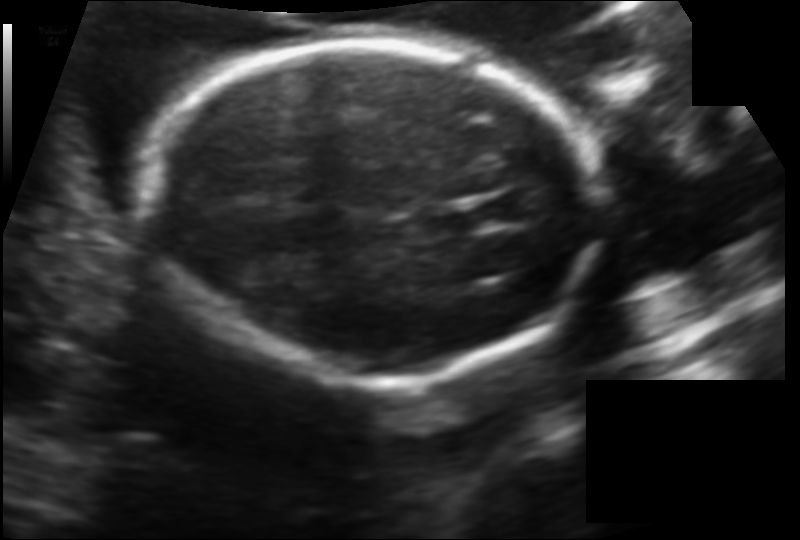
Estimate the fetal head circumference from this 2D ultrasound. Image width: 108.5 mm.

Head circumference: 176.6 mm.